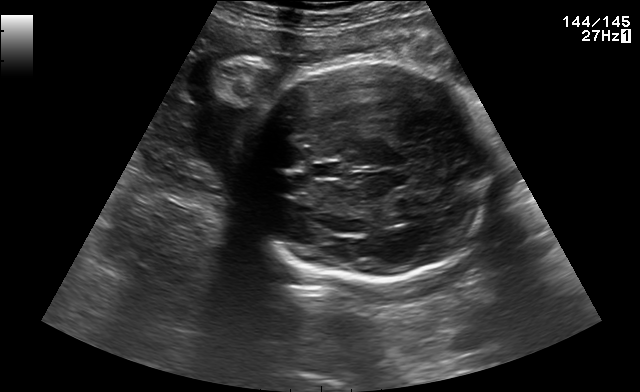
Fetal brain, trans-thalamic plane. Locate the cavum septum pellucidum.

CSP: [312,161,344,179]